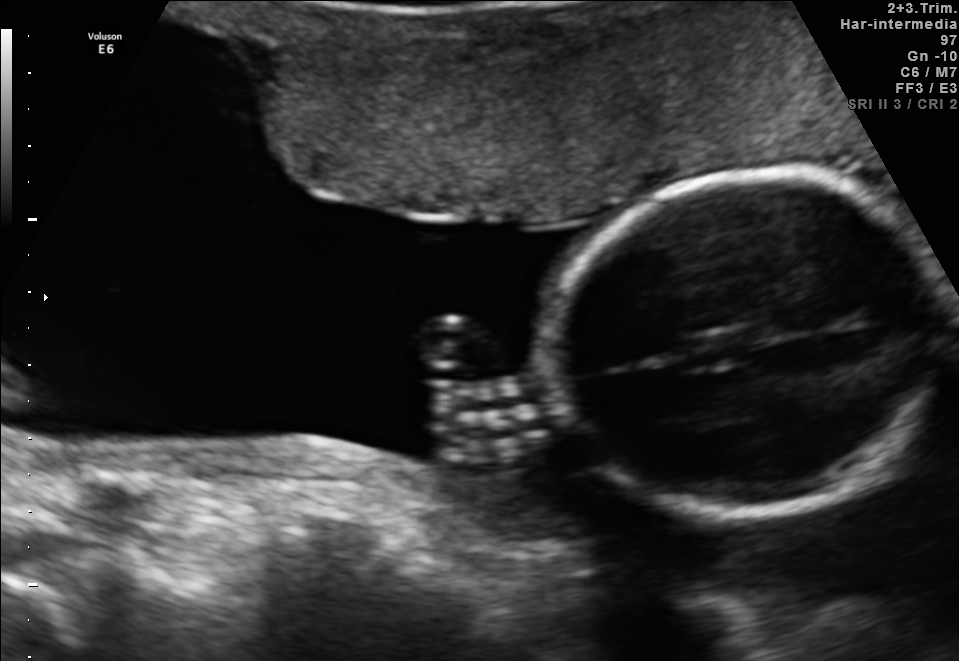
Identify the standard plane in this ultrasound image: fetal abdomen, fetal brain, fetal femur, fetal thorax, maternal cervix, or other. If it's fetal brain and one of the three standard brain planes (trans-thalamic, trans-cerebellum, trans-ventricular), name which.

Fetal brain (trans-thalamic plane)